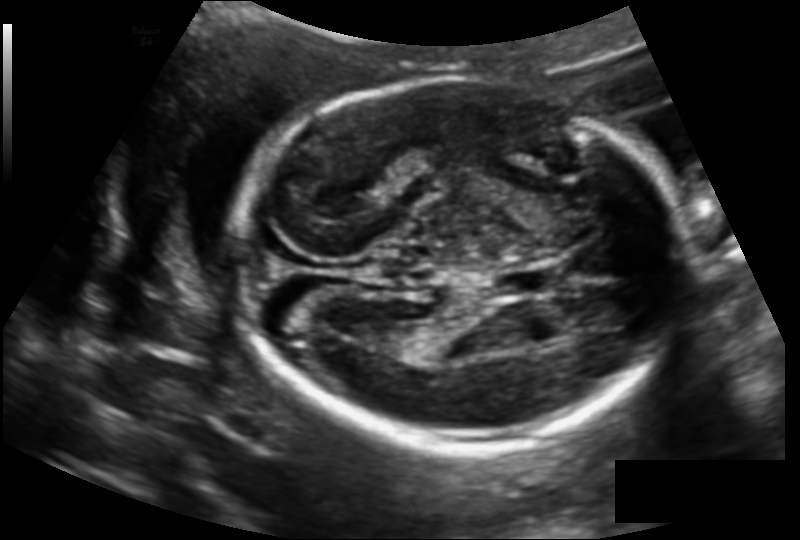
Fetal head ultrasound. Image width: 116.1 mm. Where is the cavum septum pellucidum?

CSP bounding box: [488,263,559,302]